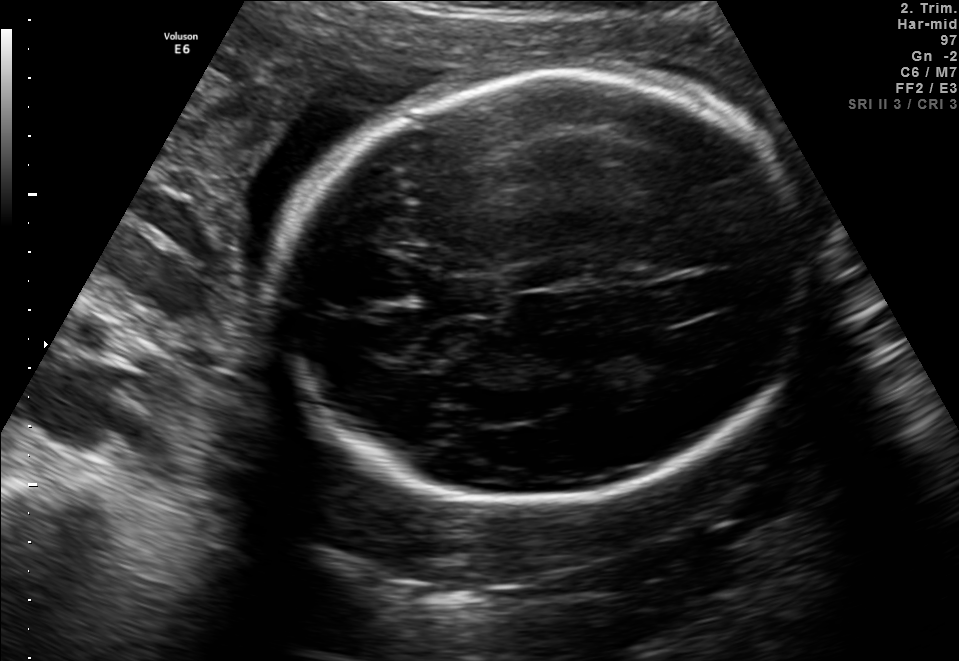
Fetal brain, trans-ventricular plane. Give [x1,y1,x2,y2] bounding boxes for each visible structure among: fetal head, CSP, LV.

Head: [263,66,822,517]